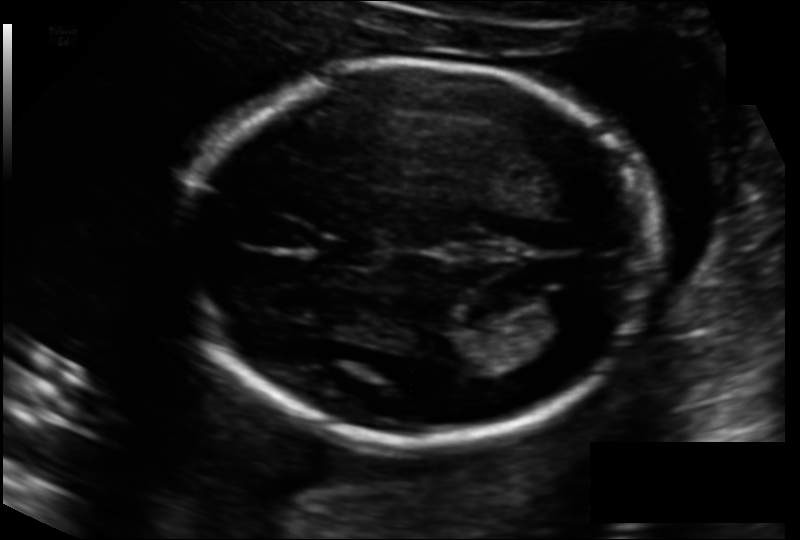
Fetal head ultrasound. Image width: 106.6 mm. Locate the lateral ventricle.

Lateral ventricle: [523,283,595,341]